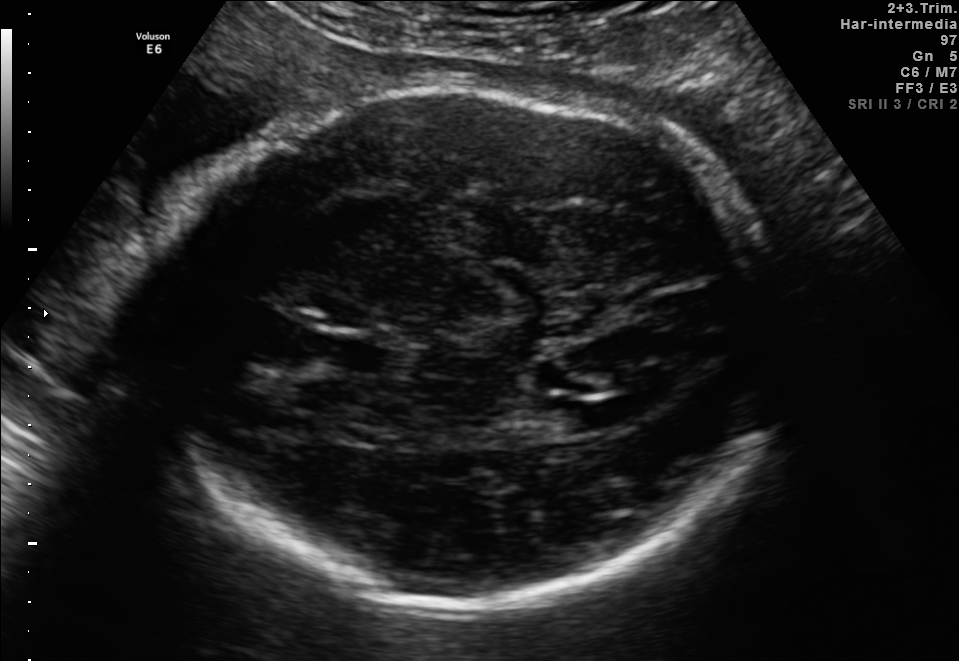
Fetal brain, trans-ventricular plane. Give [x1,y1,x2,y2] bounding boxes for each visible structure among: fetal head, CSP, LV.

Head: [132,75,797,606]
CSP: [304,332,367,372]
Lateral ventricle: [560,396,624,436]